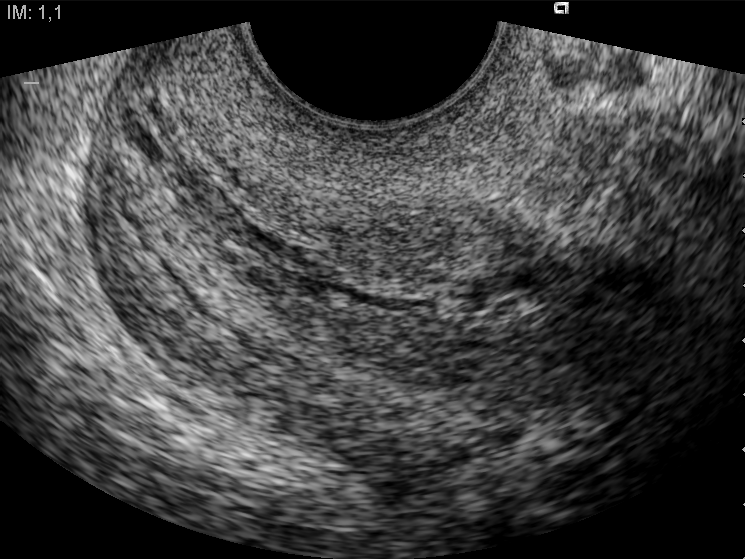
Identify the standard plane in this ultrasound image: fetal abdomen, fetal brain, fetal femur, fetal thorax, maternal cervix, or other. If it's fetal brain and one of the three standard brain planes (trans-thalamic, trans-cerebellum, trans-ventricular), name which.

Maternal cervix